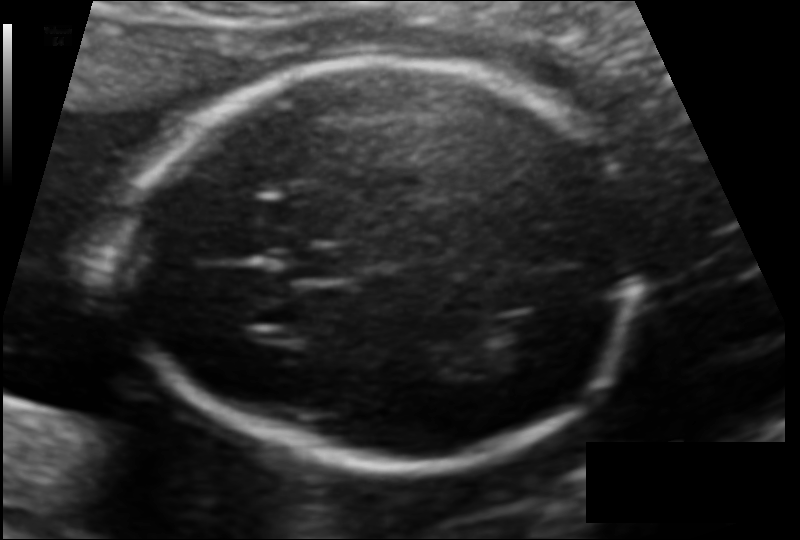
Fetal head ultrasound. Image width: 92.5 mm. Locate the fetal head.

Head: [126,58,641,464]